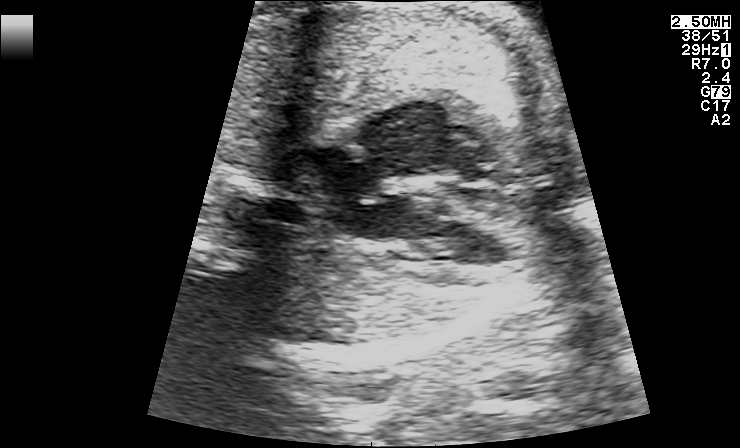
Identify the standard plane in this ultrasound image: fetal abdomen, fetal brain, fetal femur, fetal thorax, maternal cervix, or other. If it's fetal brain and one of the three standard brain planes (trans-thalamic, trans-cerebellum, trans-ventricular), name which.

Fetal thorax